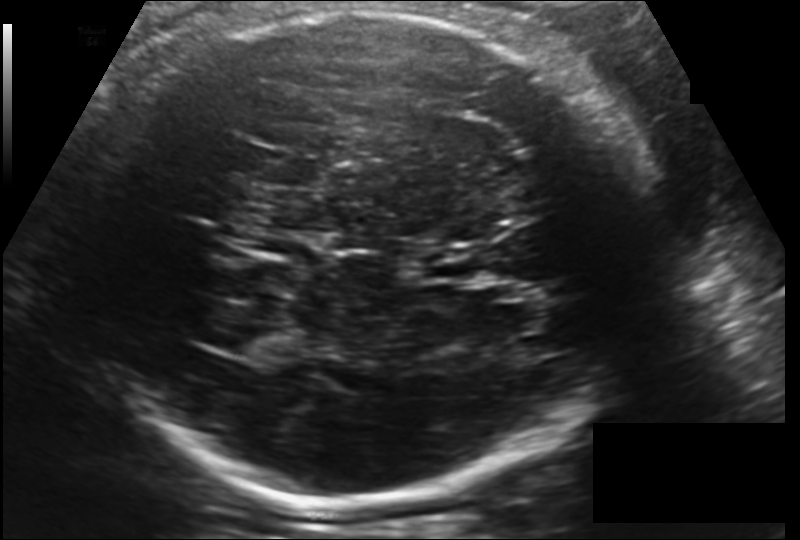
In this fetal head ultrasound, give the bounding box of the fetal head. Image width: 145.0 mm.

[86,8,642,506]